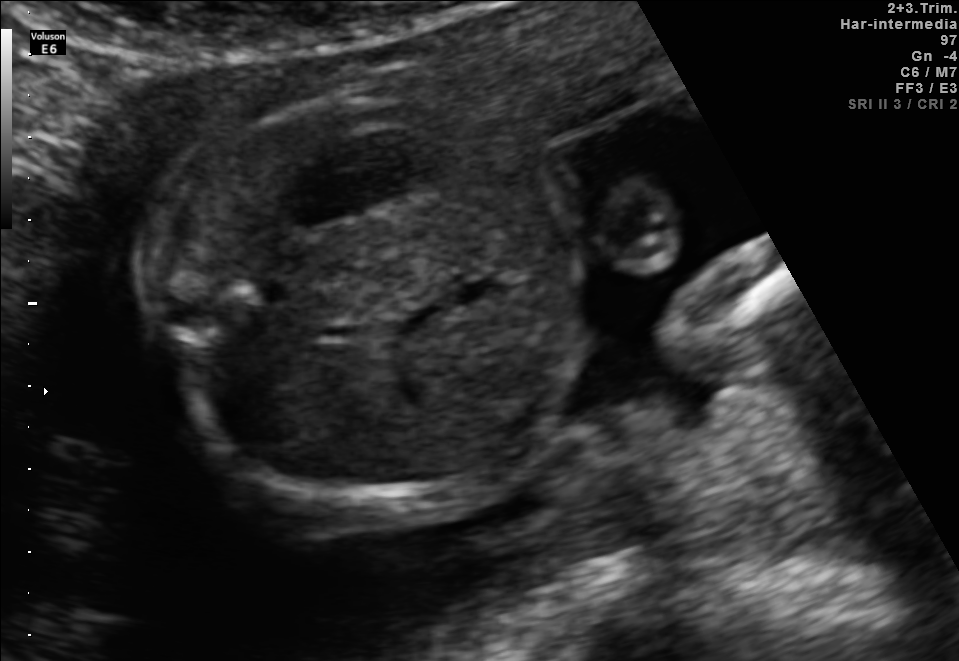
Which standard ultrasound plane is shown: fetal abdomen, fetal brain, fetal femur, fetal thorax, maternal cervix, or other? If it's fetal brain and one of the three standard brain planes (trans-thalamic, trans-cerebellum, trans-ventricular), name which.

Fetal abdomen